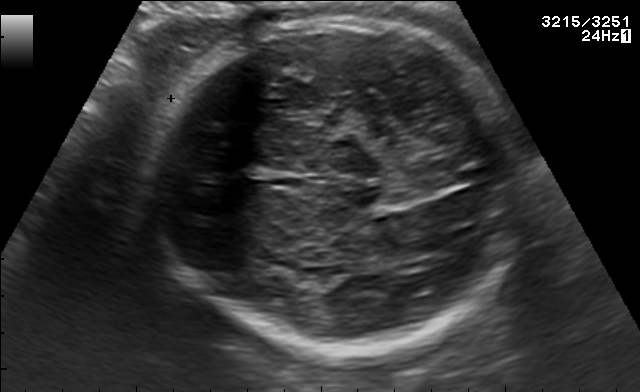
Which standard ultrasound plane is shown: fetal abdomen, fetal brain, fetal femur, fetal thorax, maternal cervix, or other? If it's fetal brain and one of the three standard brain planes (trans-thalamic, trans-cerebellum, trans-ventricular), name which.

Fetal brain (trans-thalamic plane)